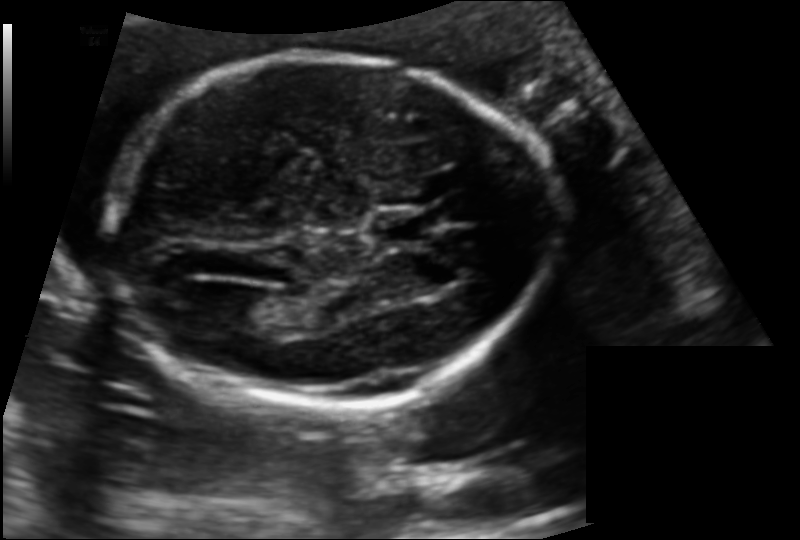
In this fetal head ultrasound, give the bounding box of the lateral ventricle. Image width: 105.8 mm.

[226,292,283,331]